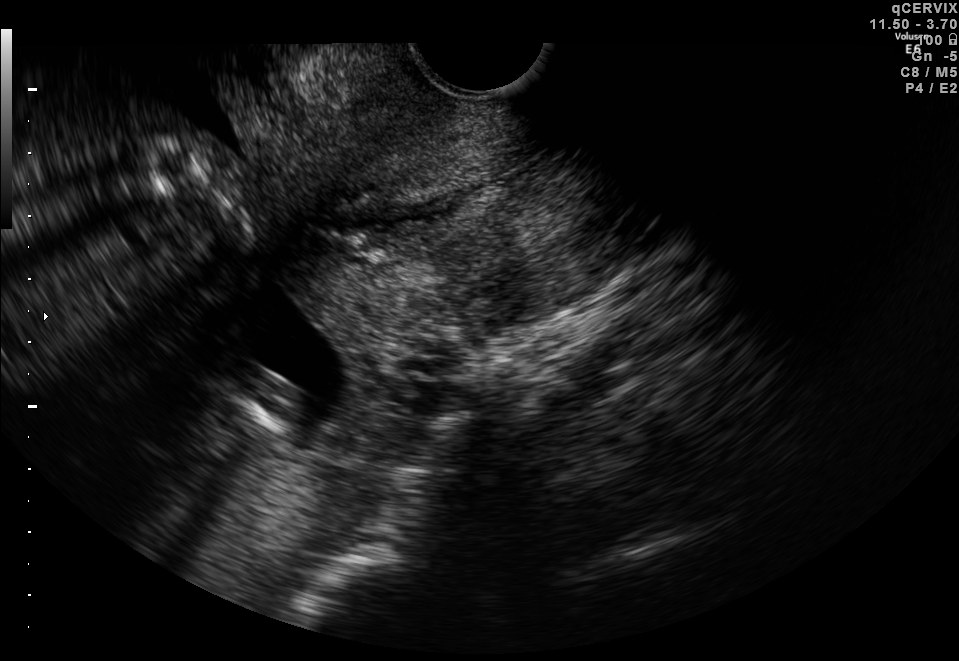
This is a 2D ultrasound frame. Does it show fetal abdomen, fetal brain, fetal femur, fetal thorax, maternal cervix, or other? If it's fetal brain and one of the three standard brain planes (trans-thalamic, trans-cerebellum, trans-ventricular), name which.

Maternal cervix